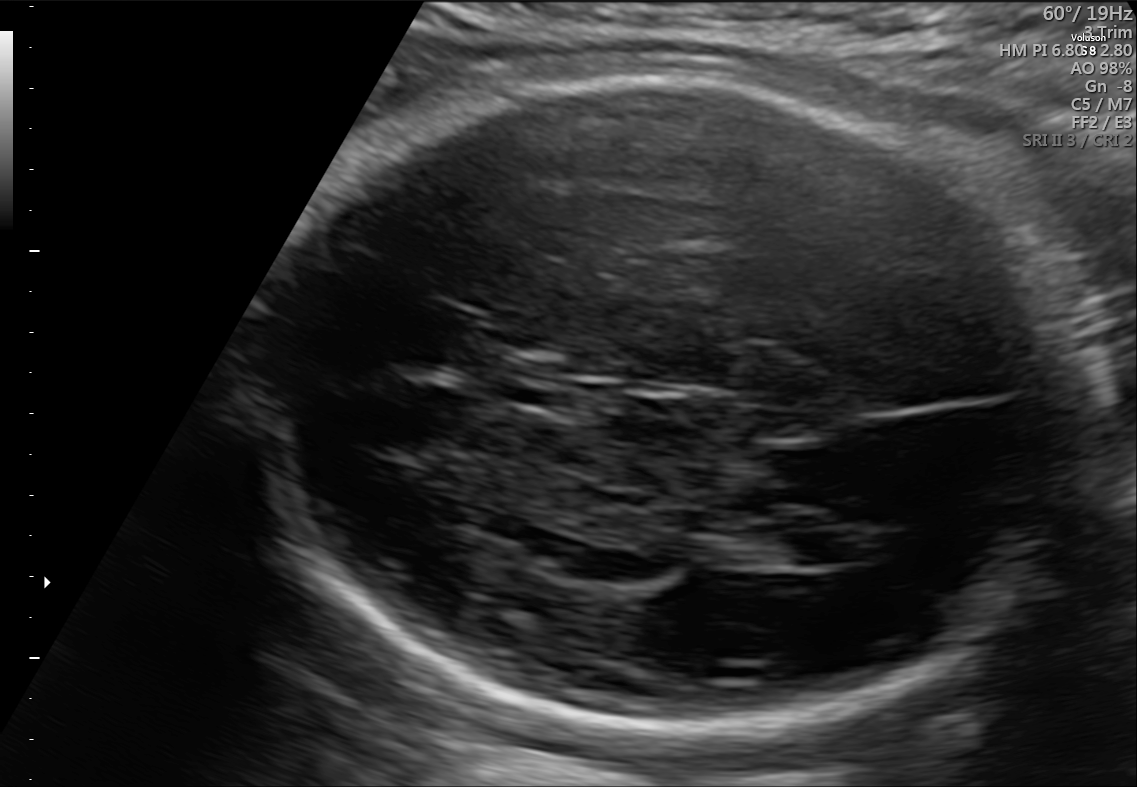
Fetal brain, trans-ventricular plane. Give [x1,y1,x2,y2] bounding boxes for each visible structure among: fetal head, CSP, LV.

Head: [253,54,1107,748]
CSP: [494,355,583,413]
Lateral ventricle: [783,531,874,565]